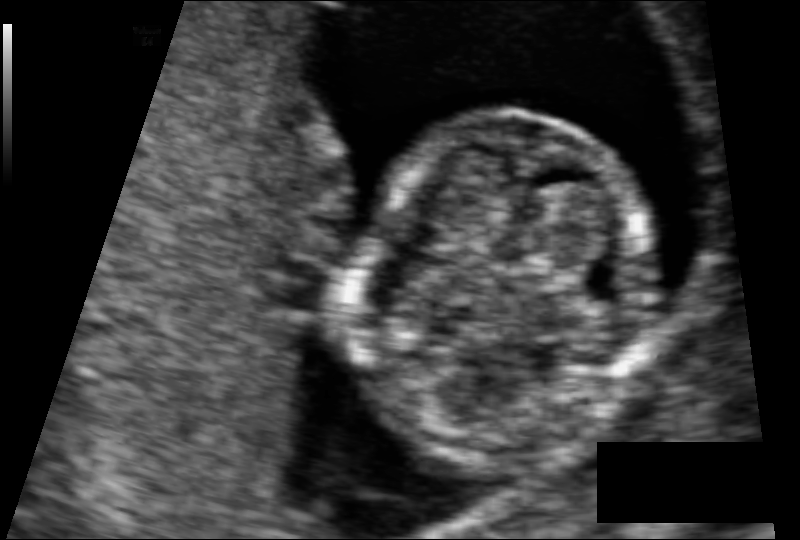
Fetal head ultrasound. Image width: 58.9 mm. Locate the fetal head.

Head: [358,112,657,464]